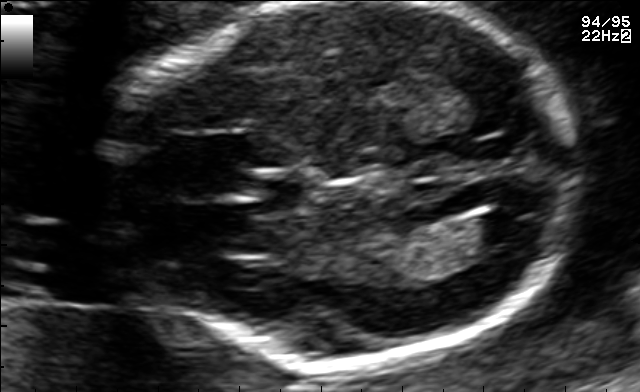
Fetal brain, trans-ventricular plane. Where is the fetal head?

Head bounding box: [93,2,599,374]